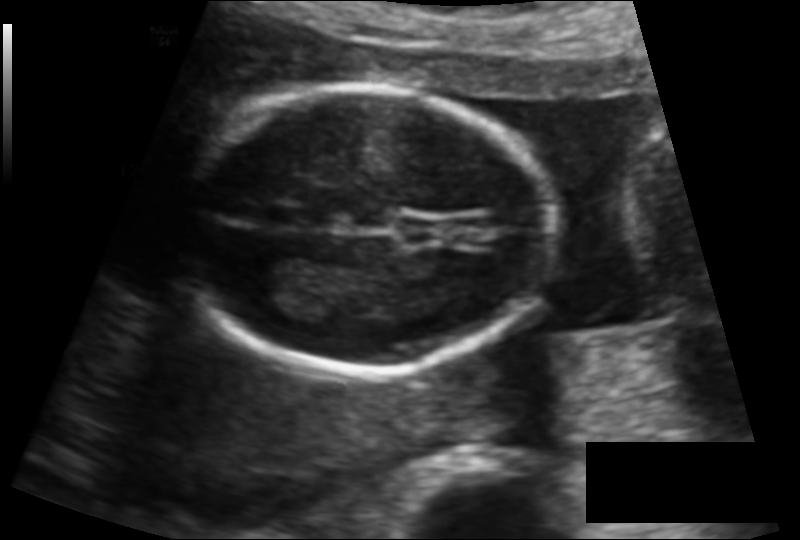
In this fetal head ultrasound, give the bounding box of the fetal head. Image width: 93.2 mm.

[176,87,551,372]